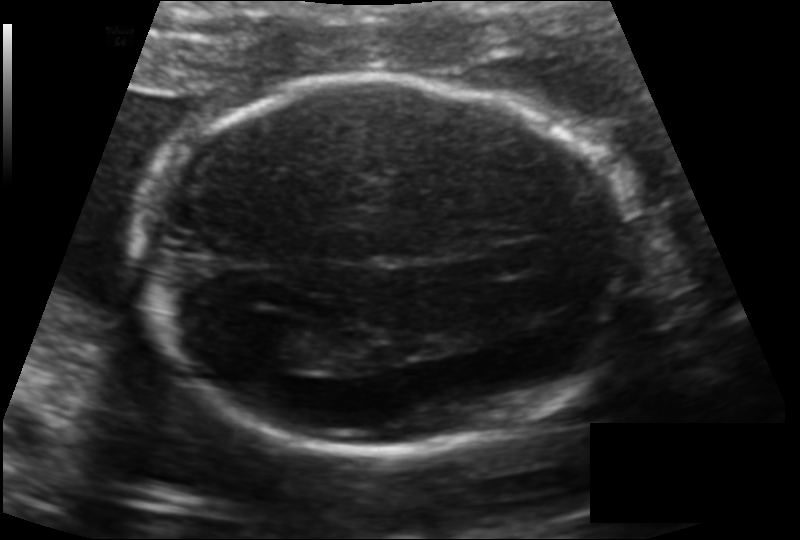
Fetal head ultrasound. Image width: 107.0 mm. Locate the lateral ventricle.

Lateral ventricle: [249,317,331,372]